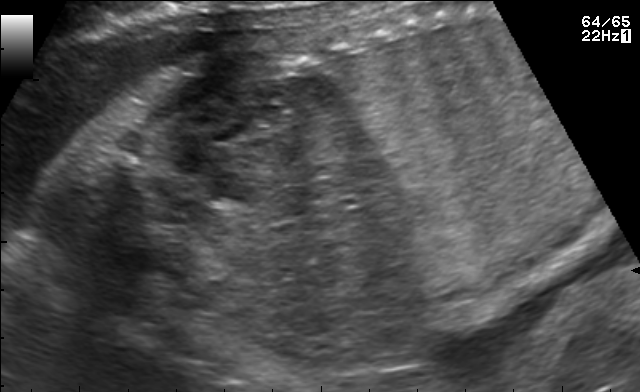
Classify this ultrasound image as one of these — fetal abdomen, fetal brain, fetal femur, fetal thorax, maternal cervix, or other. If it's fetal brain and one of the three standard brain planes (trans-thalamic, trans-cerebellum, trans-ventricular), name which.

Other